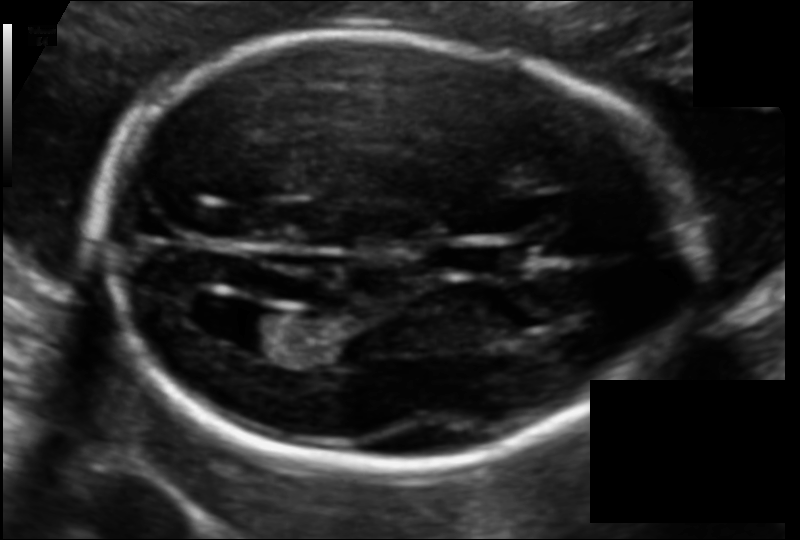
From this fetal ultrasound, estimate the head circumference (image width 86.6 mm).

Head circumference: 179.1 mm.